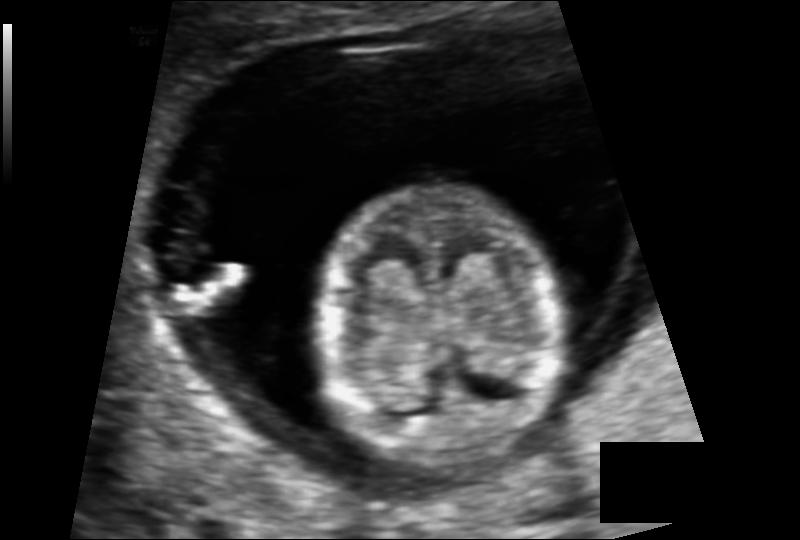
What is the fetal head circumference? Image width is 71.8 mm.

75.3 mm